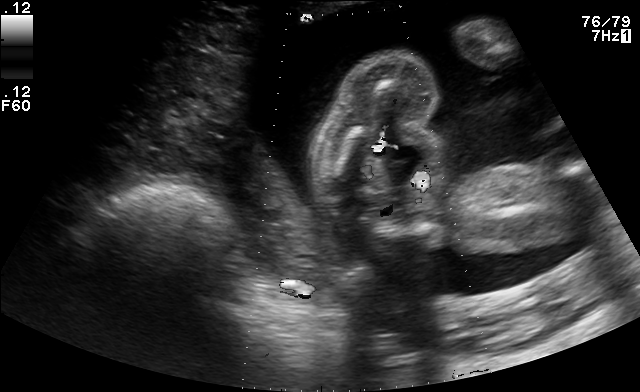
This is a 2D ultrasound frame. Does it show fetal abdomen, fetal brain, fetal femur, fetal thorax, maternal cervix, or other? If it's fetal brain and one of the three standard brain planes (trans-thalamic, trans-cerebellum, trans-ventricular), name which.

Other